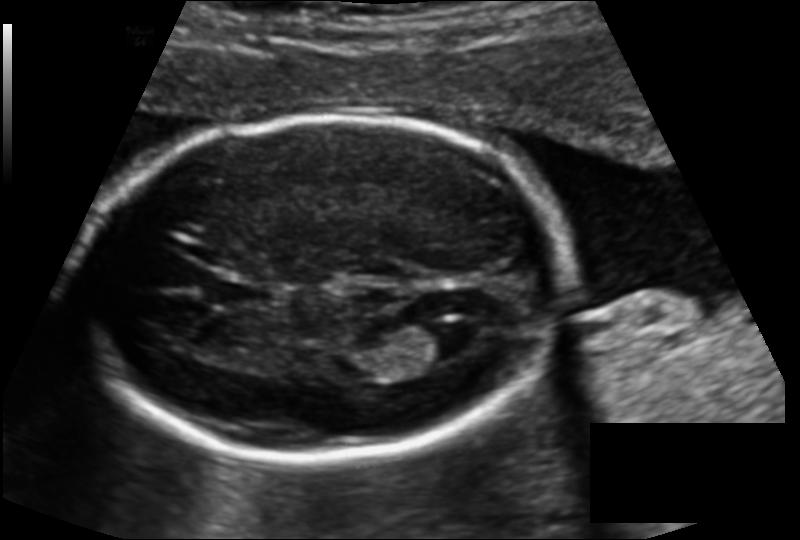
Fetal head ultrasound. Image width: 109.1 mm. Where is the cavum septum pellucidum?

CSP bounding box: [207,274,272,312]